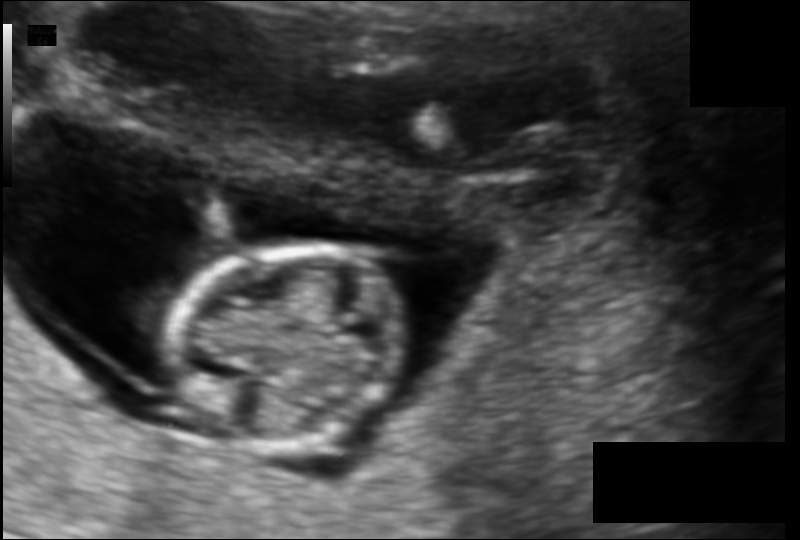
From this fetal ultrasound, estimate the head circumference (image width 83.9 mm).

Head circumference: 75.8 mm.